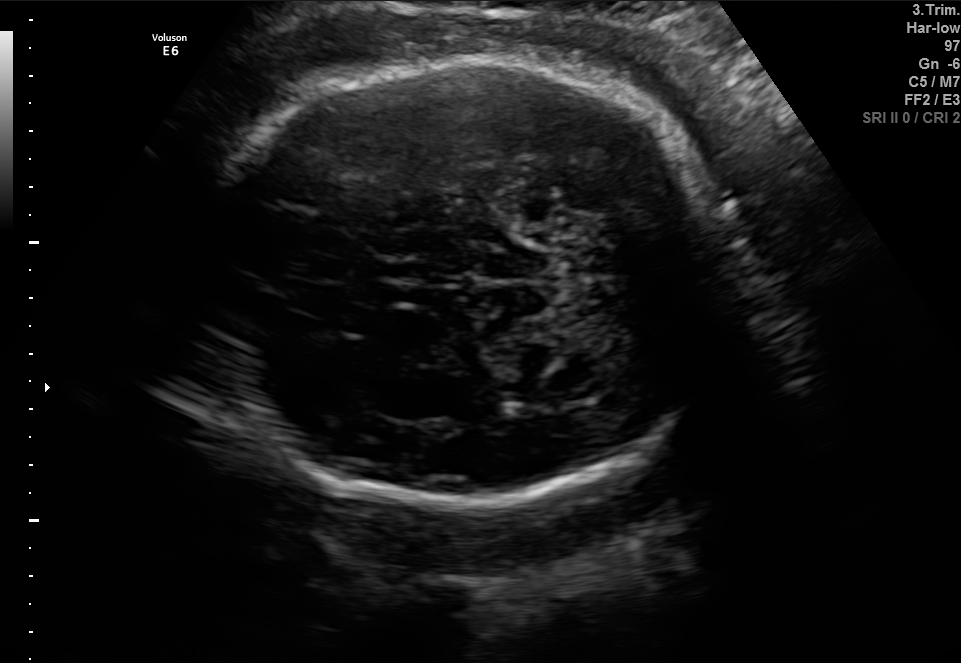
Fetal brain, trans-cerebellum plane. Where is the fetal head?

Head bounding box: [192,59,729,506]